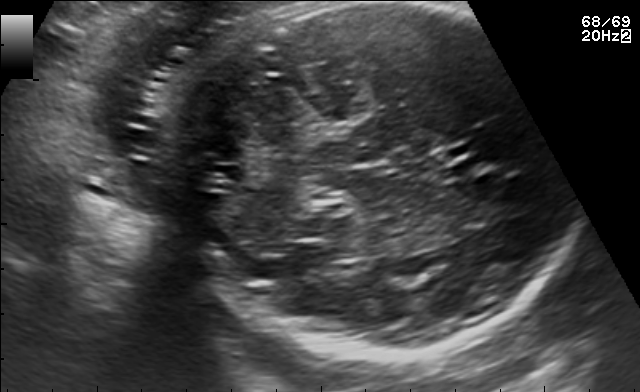
In this fetal brain, trans-cerebellum plane, give the bounding box of the fetal head.

[151,7,563,358]